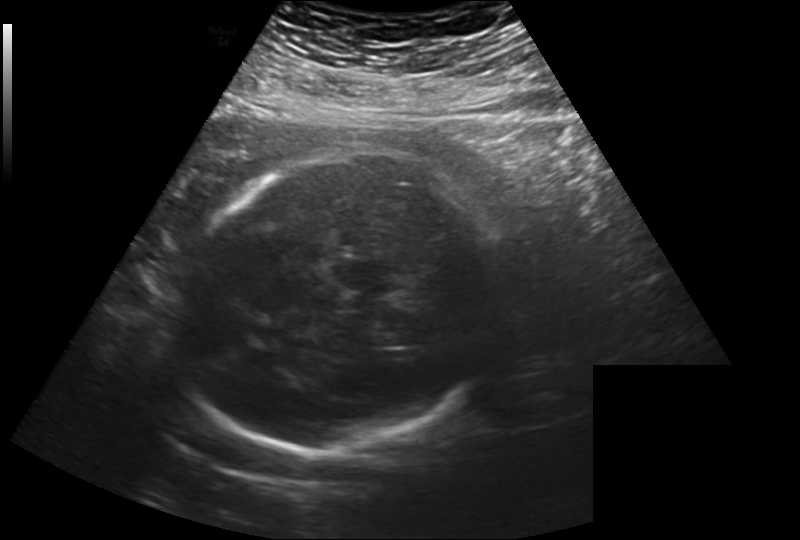
In this fetal head ultrasound, give the bounding box of the fetal head. Image width: 208.0 mm.

[177,154,500,453]